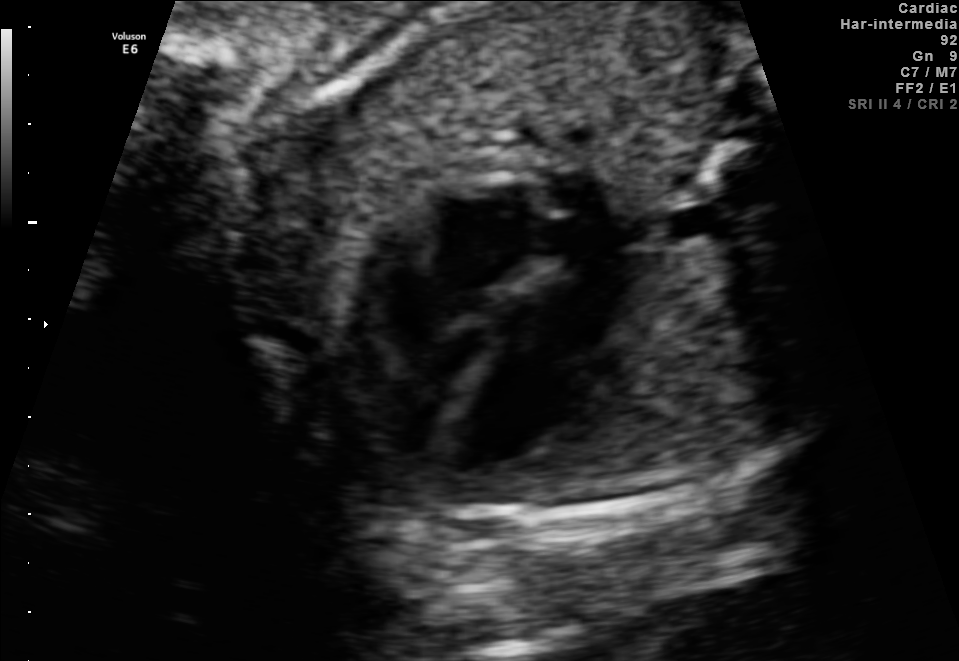
Classify this ultrasound image as one of these — fetal abdomen, fetal brain, fetal femur, fetal thorax, maternal cervix, or other. If it's fetal brain and one of the three standard brain planes (trans-thalamic, trans-cerebellum, trans-ventricular), name which.

Fetal thorax